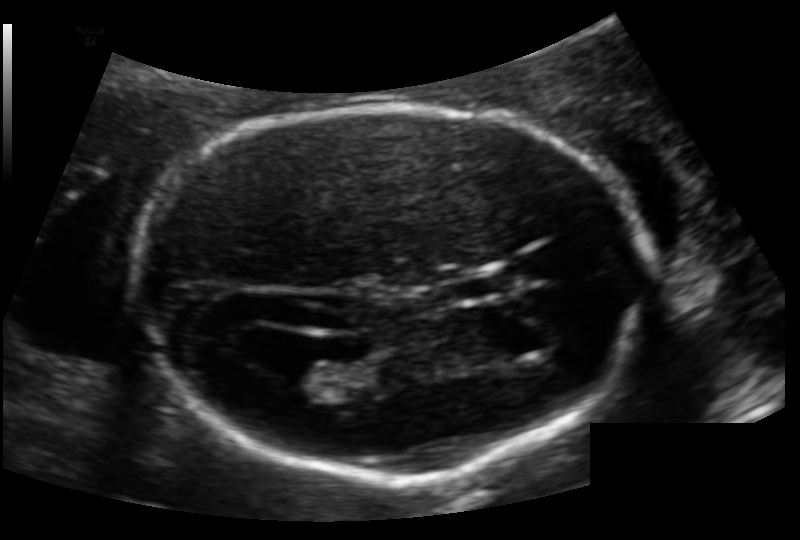
Fetal head ultrasound. Image width: 99.1 mm. Give [x1,y1,x2,y2] bounding boxes for each visible structure among: fetal head, CSP, LV.

Head: [148,106,646,480]
CSP: [448,266,515,307]
Lateral ventricle: [269,350,337,393]